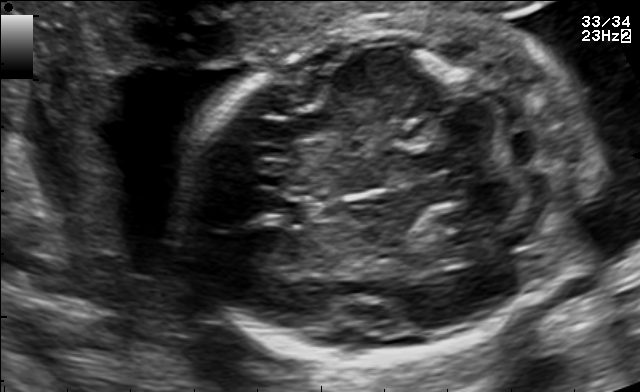
Fetal brain, trans-cerebellum plane. Give [x1,y1,x2,y2] bounding boxes for each visible structure among: fetal head, CSP, LV.

Head: [182,13,595,353]
CSP: [275,198,320,229]